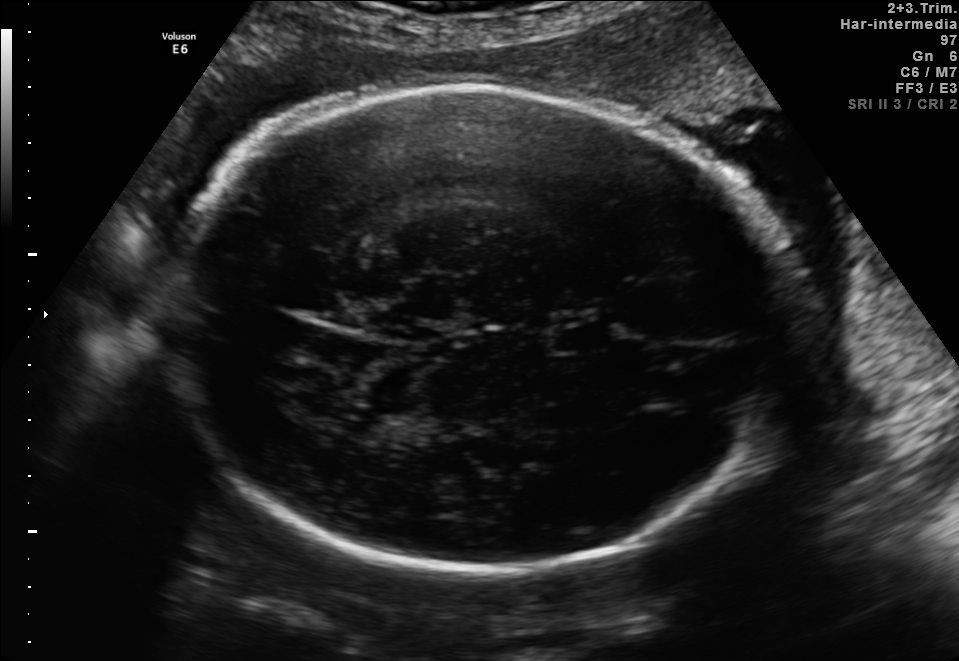
Fetal brain, trans-thalamic plane. Locate the cavum septum pellucidum.

CSP: [553,324,615,352]